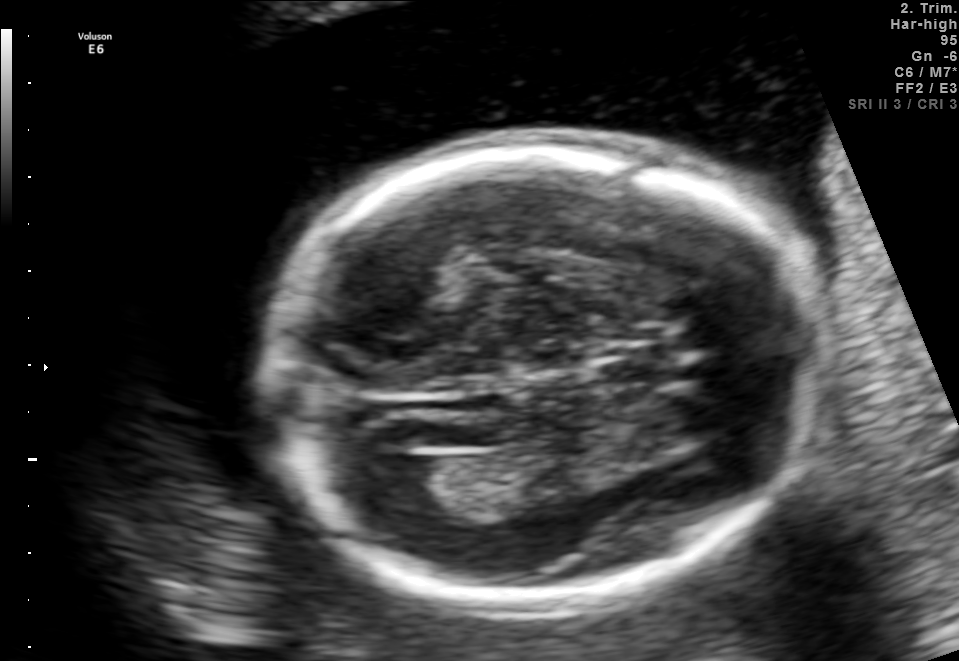
Fetal brain, trans-ventricular plane. Give [x1,y1,x2,y2] bounding boxes for each visible structure among: fetal head, CSP, LV.

Head: [248,128,841,617]
Lateral ventricle: [376,456,452,512]